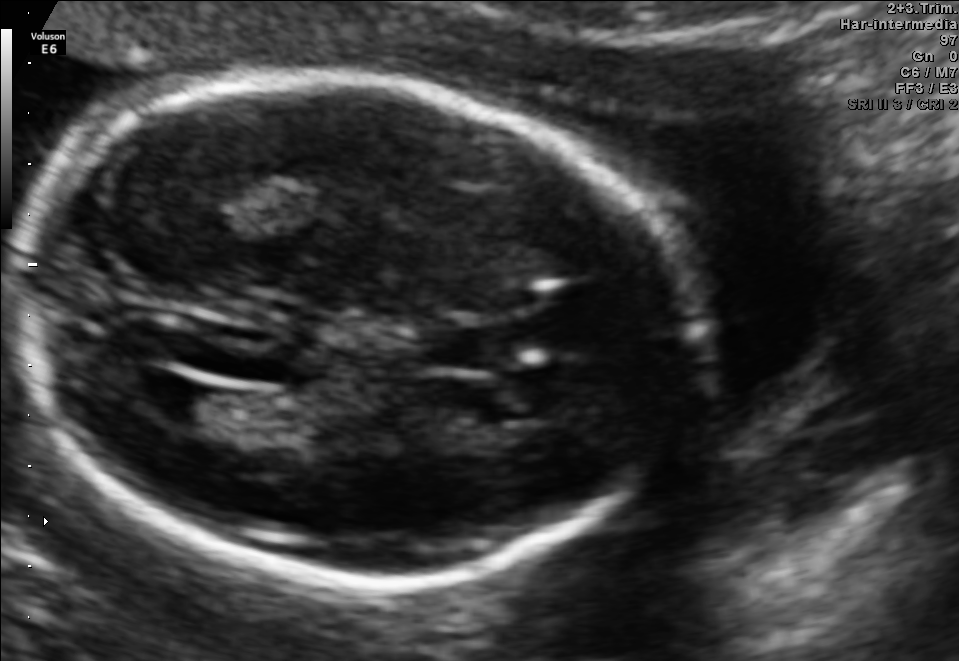
Fetal brain, trans-ventricular plane. Locate the fetal head and, if visible, the cavum septum pellucidum (CSP) and lateral ventricle (LV). Give bounding boxes as [x1,y1,x2,y2].

Head: [10,65,719,596]
CSP: [429,329,499,368]
Lateral ventricle: [134,367,218,431]